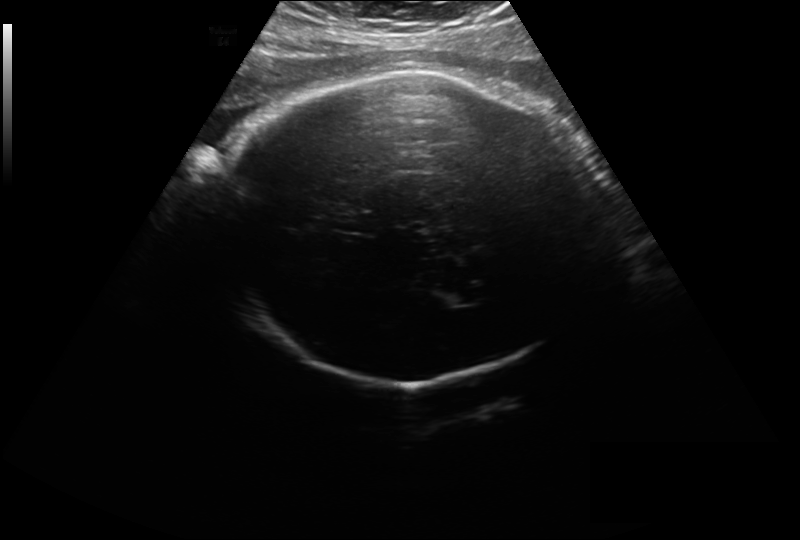
Estimate the fetal head circumference from this 2D ultrasound.

Head circumference: 329.3 mm (image width 237.5 mm).